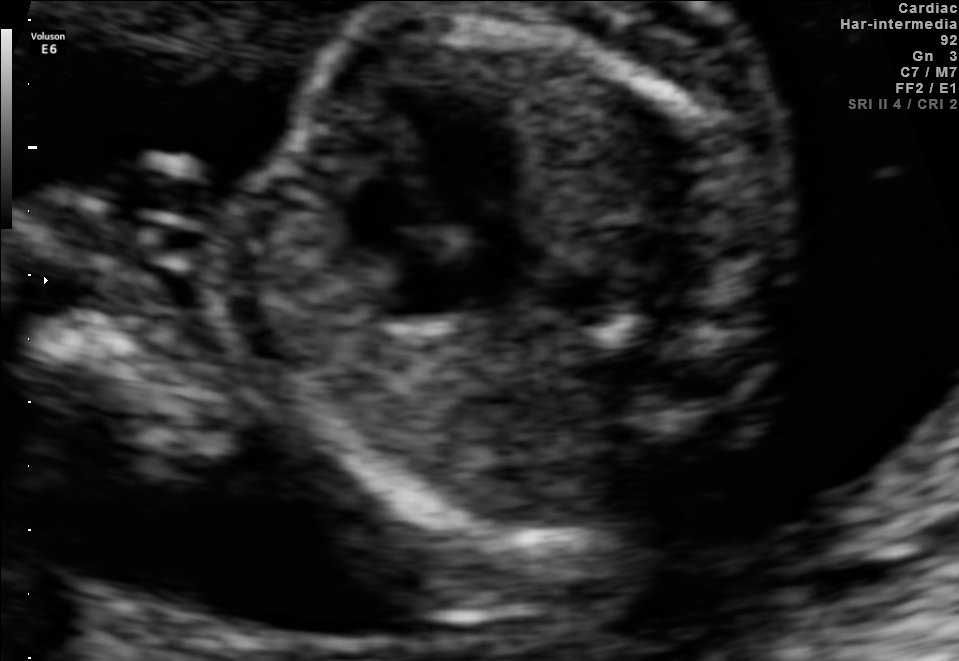
This is a 2D ultrasound frame. Does it show fetal abdomen, fetal brain, fetal femur, fetal thorax, maternal cervix, or other? If it's fetal brain and one of the three standard brain planes (trans-thalamic, trans-cerebellum, trans-ventricular), name which.

Fetal thorax